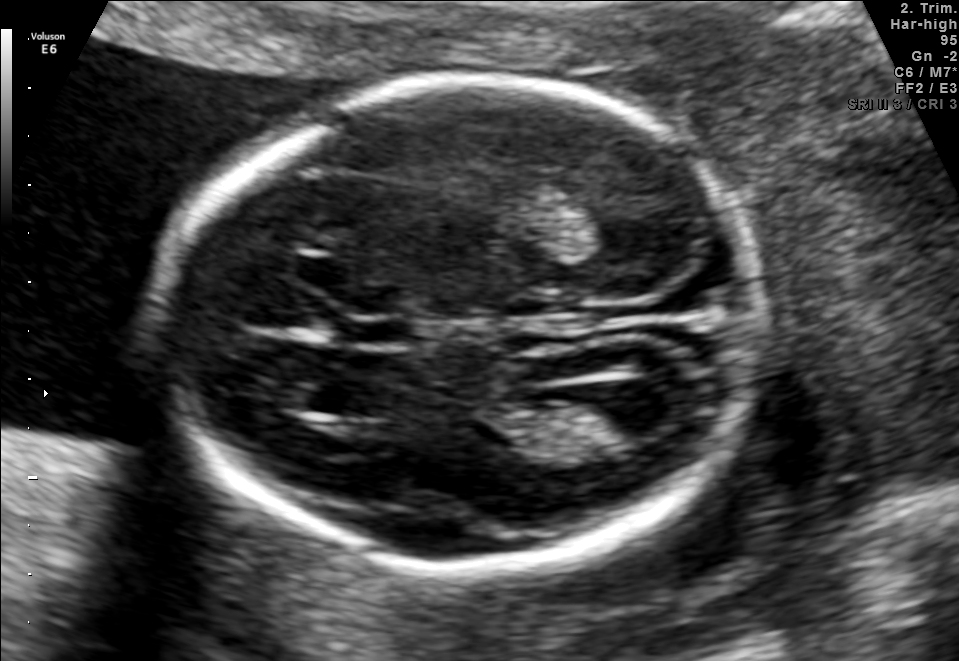
In this fetal brain, trans-ventricular plane, give the bounding box of the fetal head.

[145,71,780,580]